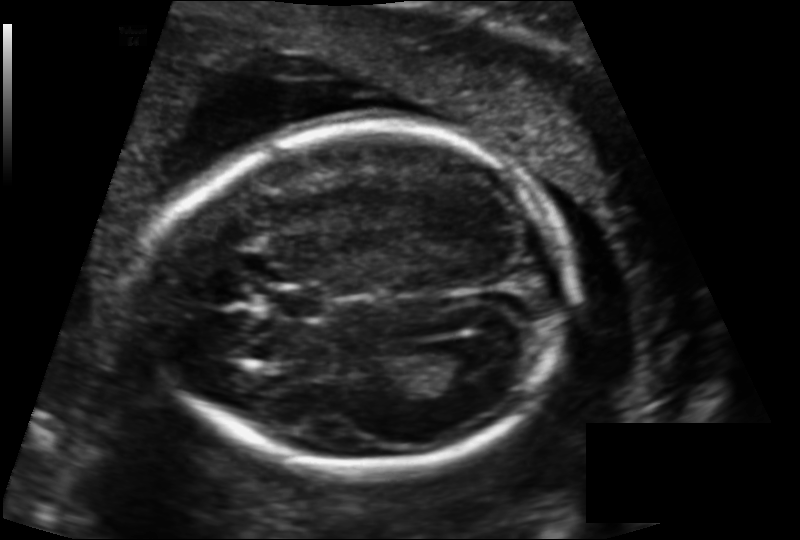
Fetal head ultrasound. Image width: 109.5 mm. Where is the fetal head?

Head bounding box: [152,118,568,474]